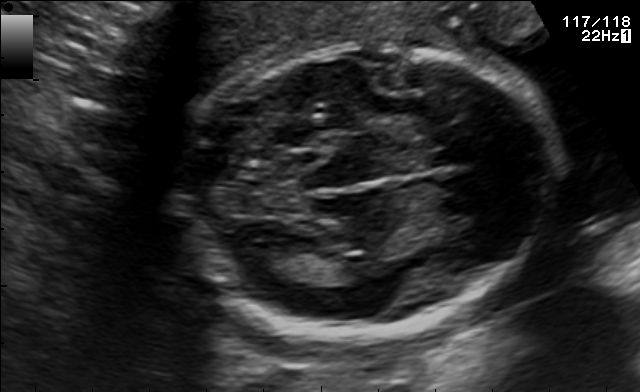
Fetal brain, trans-thalamic plane. Locate the lateral ventricle.

Lateral ventricle: [237,234,313,282]